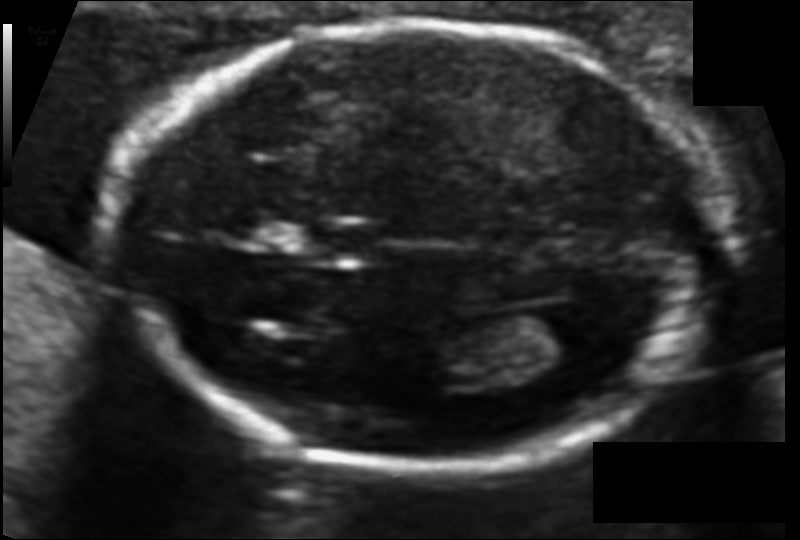
Fetal head ultrasound. Image width: 75.0 mm. Where is the fetal head?

Head bounding box: [124,23,717,466]